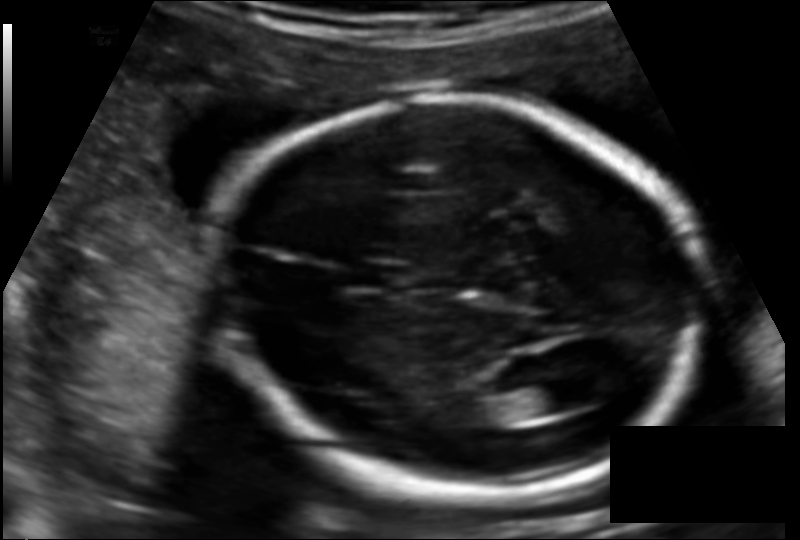
In this fetal head ultrasound, give the bounding box of the fetal head. Image width: 99.4 mm.

[214,97,705,495]